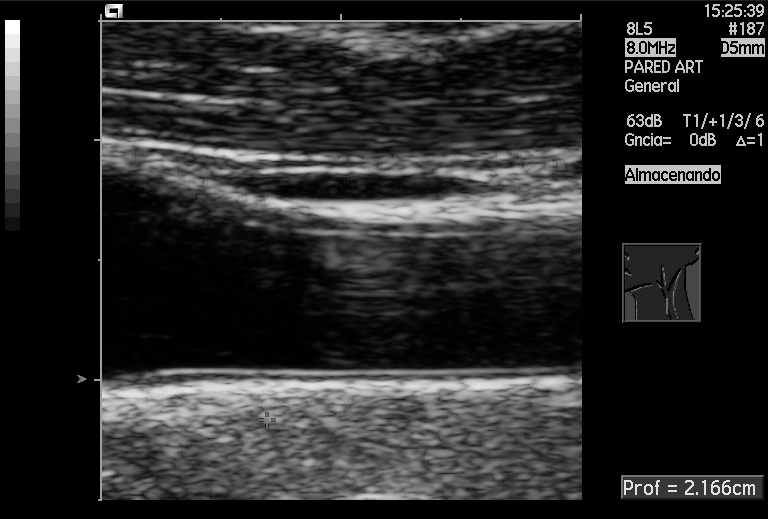
This is a 2D ultrasound frame. Does it show fetal abdomen, fetal brain, fetal femur, fetal thorax, maternal cervix, or other? If it's fetal brain and one of the three standard brain planes (trans-thalamic, trans-cerebellum, trans-ventricular), name which.

Other